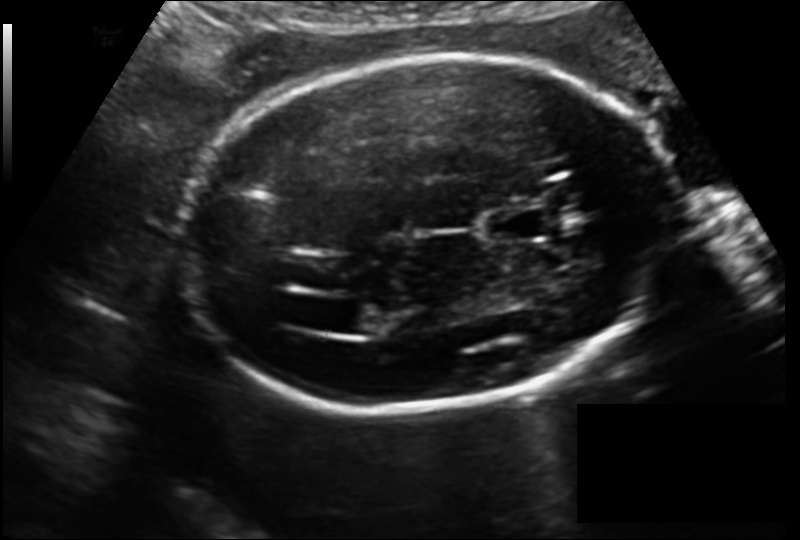
Estimate the fetal head circumference from this 2D ultrasound. Image width: 120.3 mm.

Head circumference: 209.2 mm.